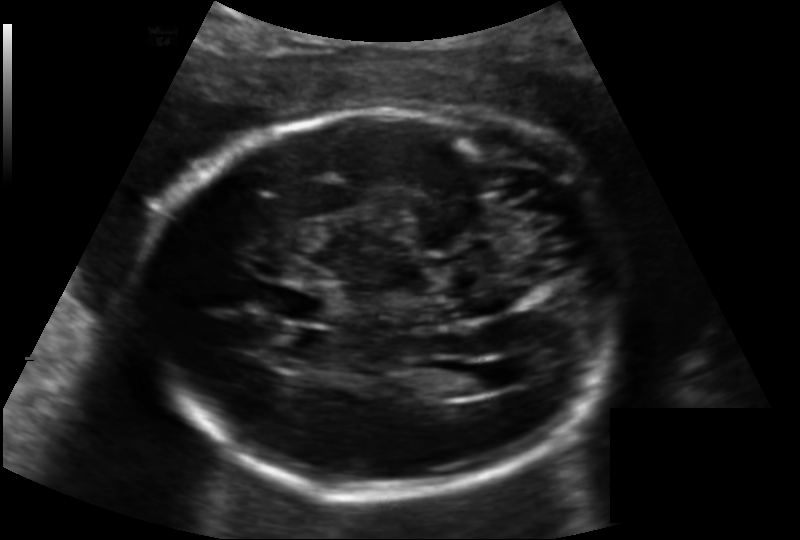
Estimate the fetal head circumference from this 2D ultrasound. Image width: 126.5 mm.

Head circumference: 225.4 mm.